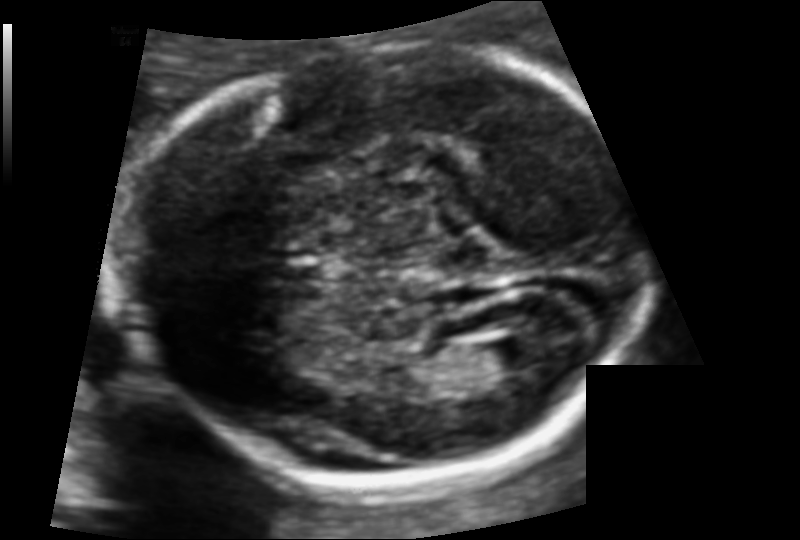
In this fetal head ultrasound, give the bounding box of the fetal head. Image width: 84.2 mm.

[128,51,649,492]